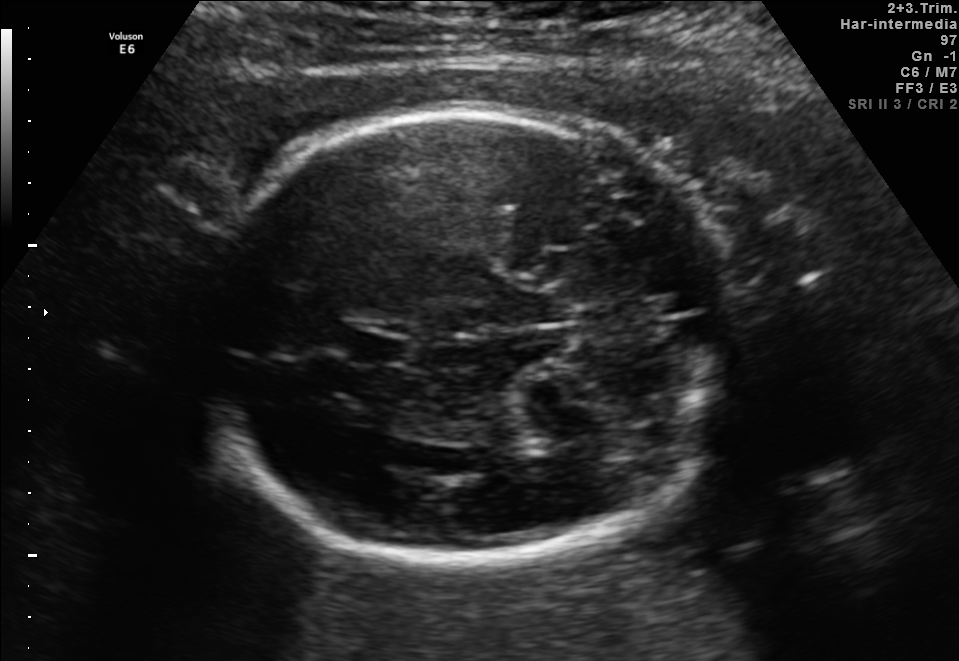
In this fetal brain, trans-cerebellum plane, give the bounding box of the fetal head.

[201,109,738,560]